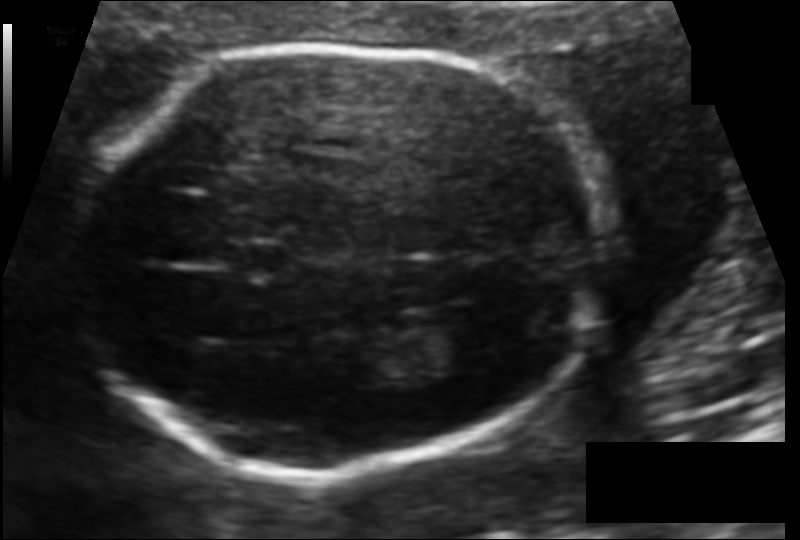
What is the fetal head circumference? Image width is 86.3 mm.

168.5 mm